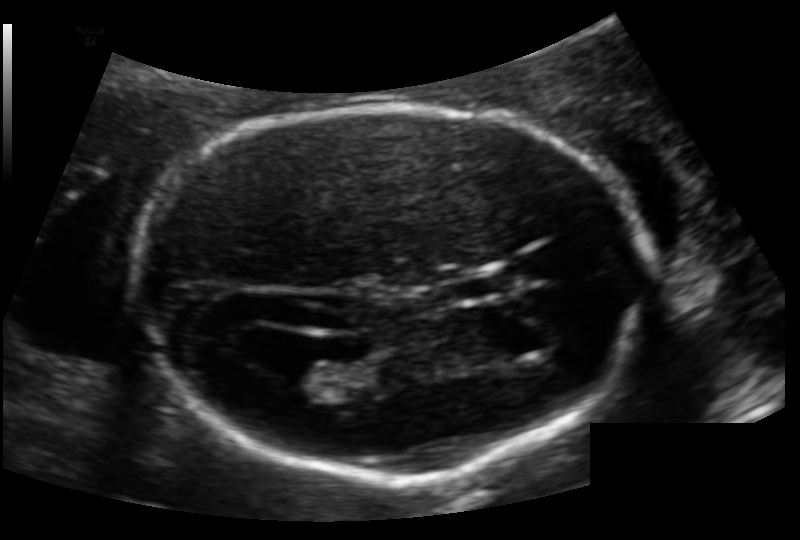
In this fetal head ultrasound, give bounding boxes for the head outline, cavum septum pellucidum (CSP), and lateral ventricle (LV), where visible. Image width: 99.1 mm.

Head: [148,106,646,480]
CSP: [448,266,515,307]
Lateral ventricle: [269,350,337,393]